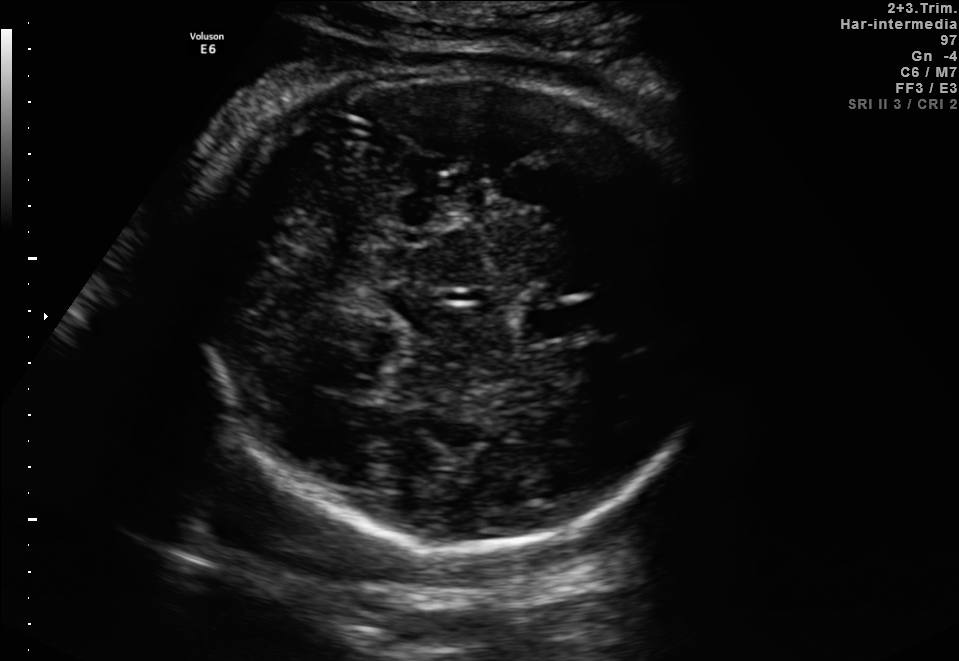
Fetal brain, trans-thalamic plane. Locate the fetal head.

Head: [192,72,715,545]